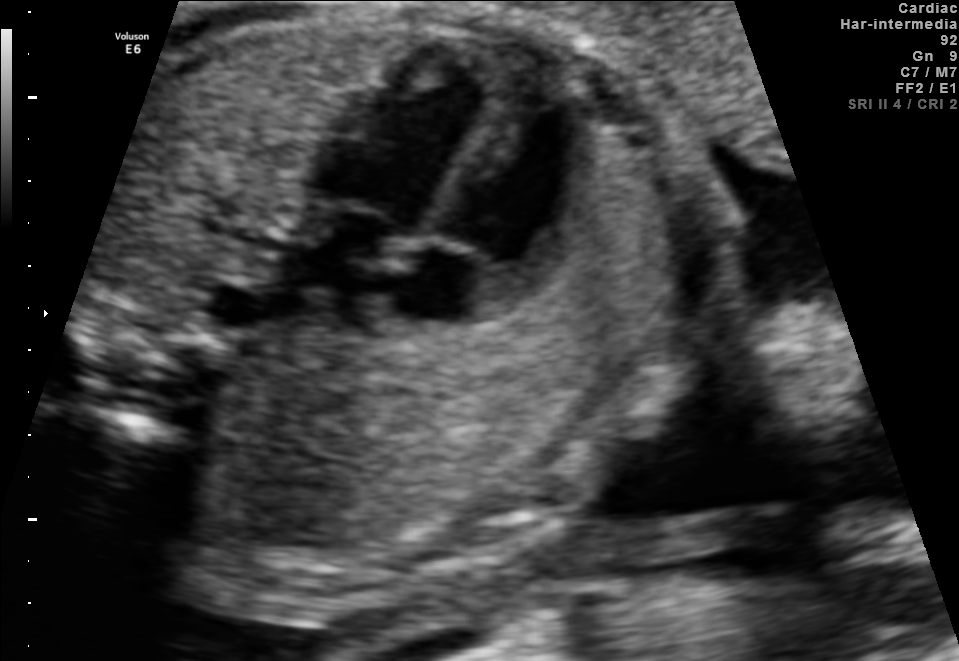
Which standard ultrasound plane is shown: fetal abdomen, fetal brain, fetal femur, fetal thorax, maternal cervix, or other? If it's fetal brain and one of the three standard brain planes (trans-thalamic, trans-cerebellum, trans-ventricular), name which.

Fetal thorax